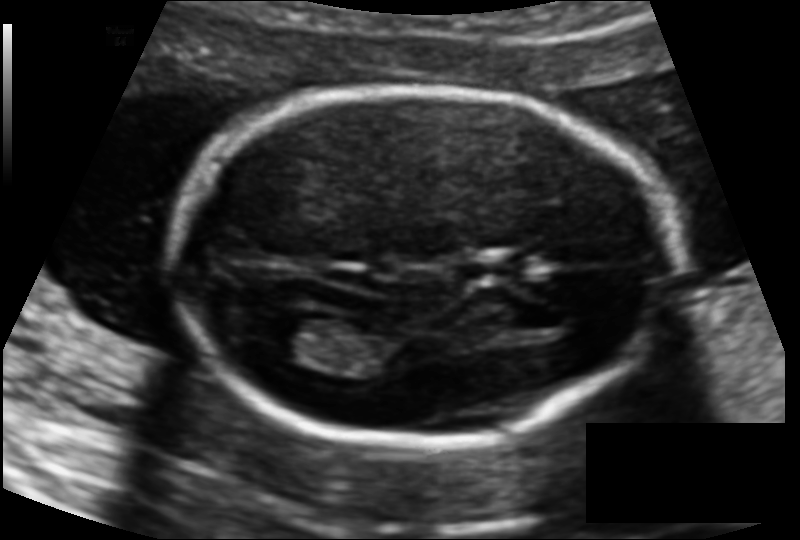
Fetal head ultrasound. Image width: 91.5 mm. Locate the fetal head.

Head: [173,86,677,444]